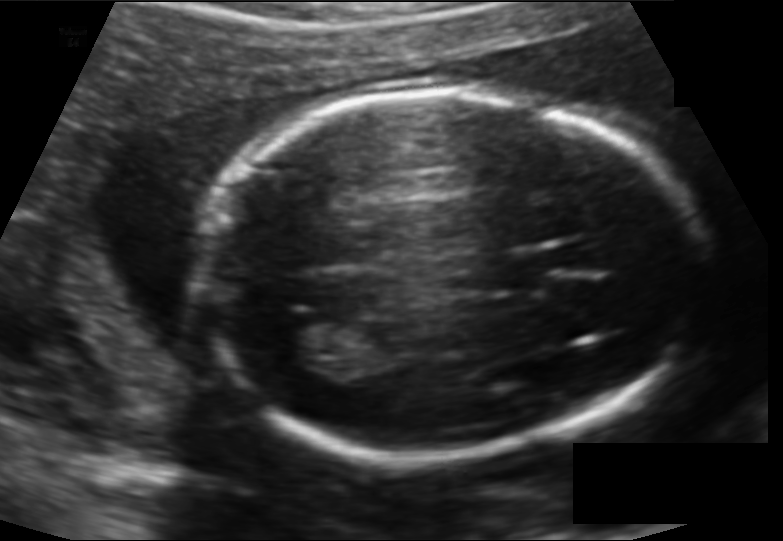
Fetal head ultrasound. Image width: 100.2 mm. Where is the cavum septum pellucidum?

CSP bounding box: [483,251,545,292]